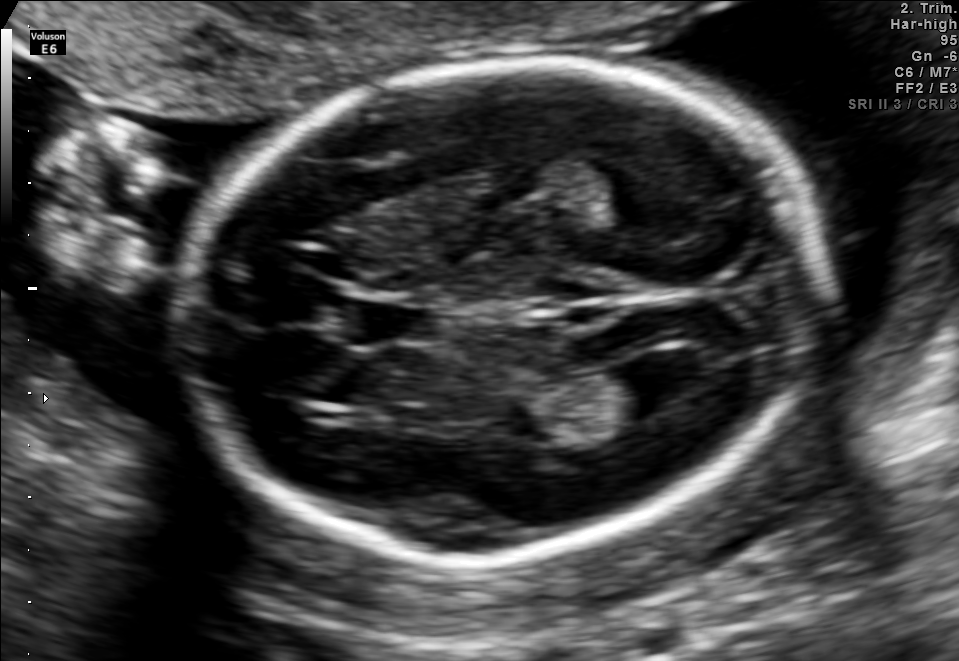
Fetal brain, trans-ventricular plane. Give [x1,y1,x2,y2] bounding boxes for each visible structure among: fetal head, CSP, LV.

Head: [167,46,844,571]
CSP: [346,302,441,344]
Lateral ventricle: [605,333,717,424]